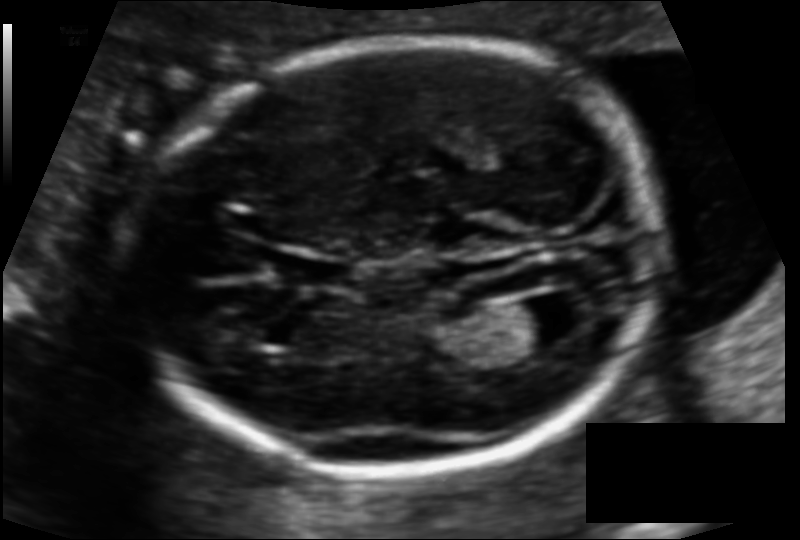
Fetal head ultrasound. Image width: 88.1 mm. Locate the fetal head.

Head: [138,40,662,471]